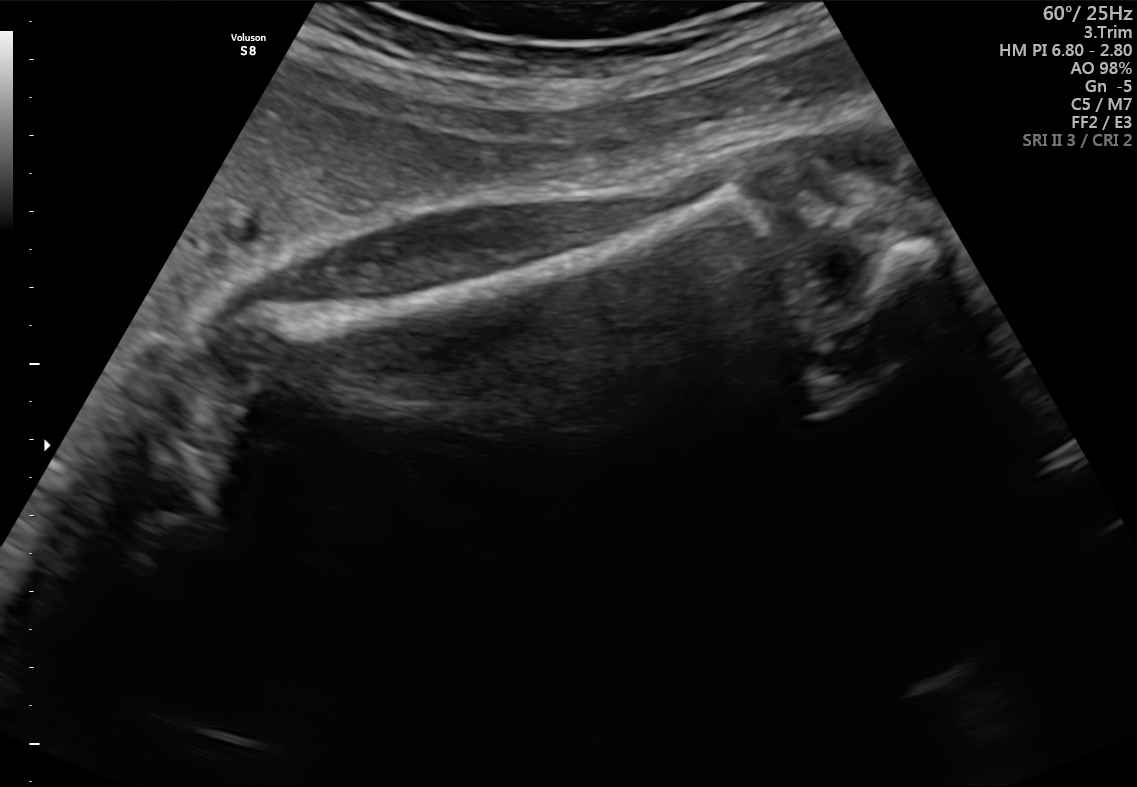
Identify the standard plane in this ultrasound image: fetal abdomen, fetal brain, fetal femur, fetal thorax, maternal cervix, or other. If it's fetal brain and one of the three standard brain planes (trans-thalamic, trans-cerebellum, trans-ventricular), name which.

Fetal femur